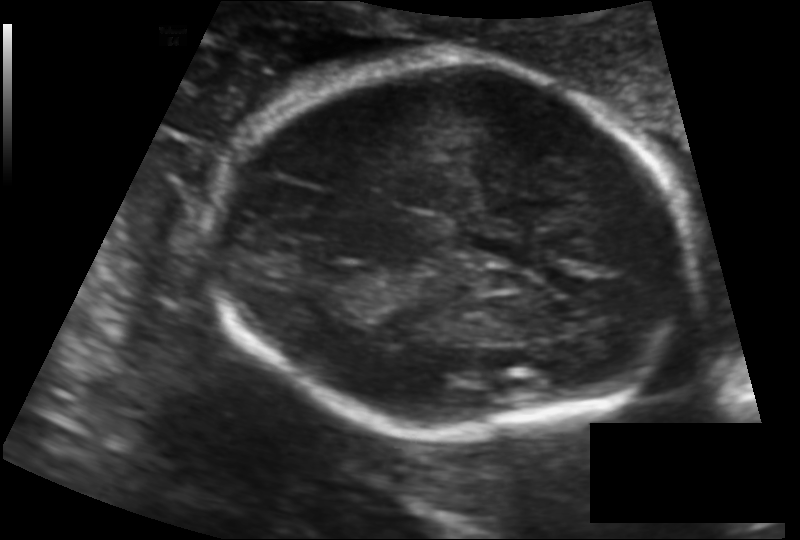
Fetal head ultrasound. Image width: 102.5 mm. Locate the fetal head.

Head: [212,59,688,437]